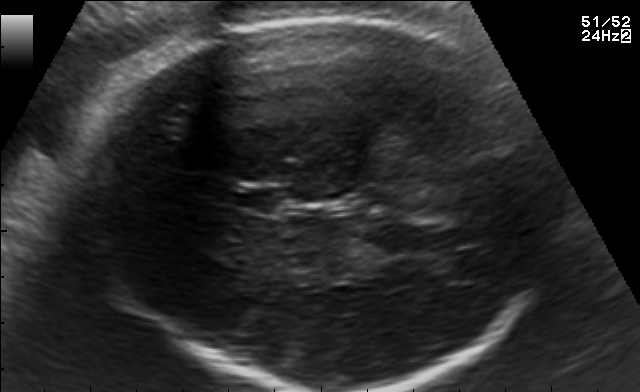
Which standard ultrasound plane is shown: fetal abdomen, fetal brain, fetal femur, fetal thorax, maternal cervix, or other? If it's fetal brain and one of the three standard brain planes (trans-thalamic, trans-cerebellum, trans-ventricular), name which.

Fetal brain (trans-thalamic plane)